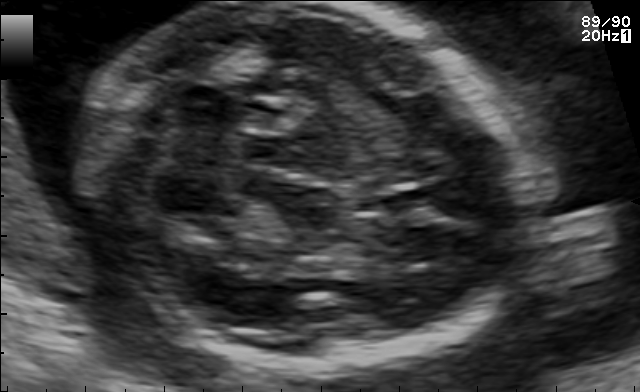
Which standard ultrasound plane is shown: fetal abdomen, fetal brain, fetal femur, fetal thorax, maternal cervix, or other? If it's fetal brain and one of the three standard brain planes (trans-thalamic, trans-cerebellum, trans-ventricular), name which.

Fetal brain (trans-cerebellum plane)